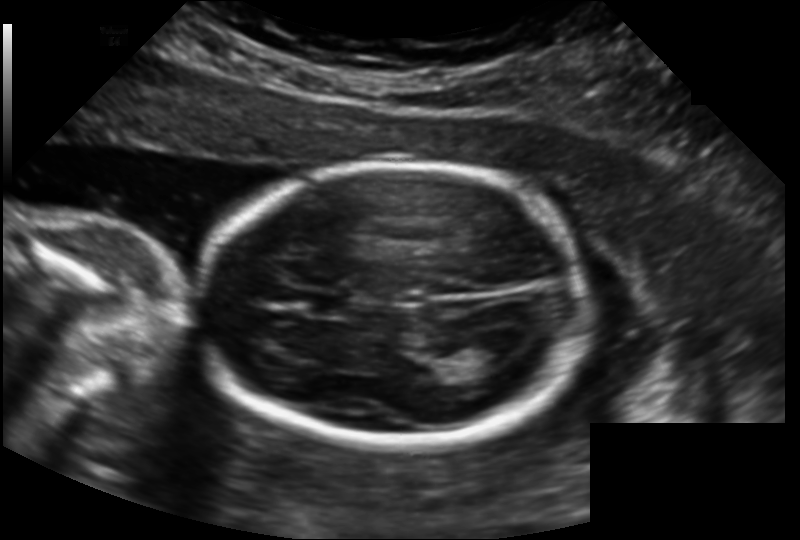
Fetal head ultrasound. Image width: 126.2 mm. Locate the fetal head and, if visible, the cavum septum pellucidum (CSP) and lateral ventricle (LV). Give bounding boxes as [x1,y1,x2,y2].

Head: [200,163,590,448]
CSP: [310,291,355,319]
Lateral ventricle: [459,328,521,375]